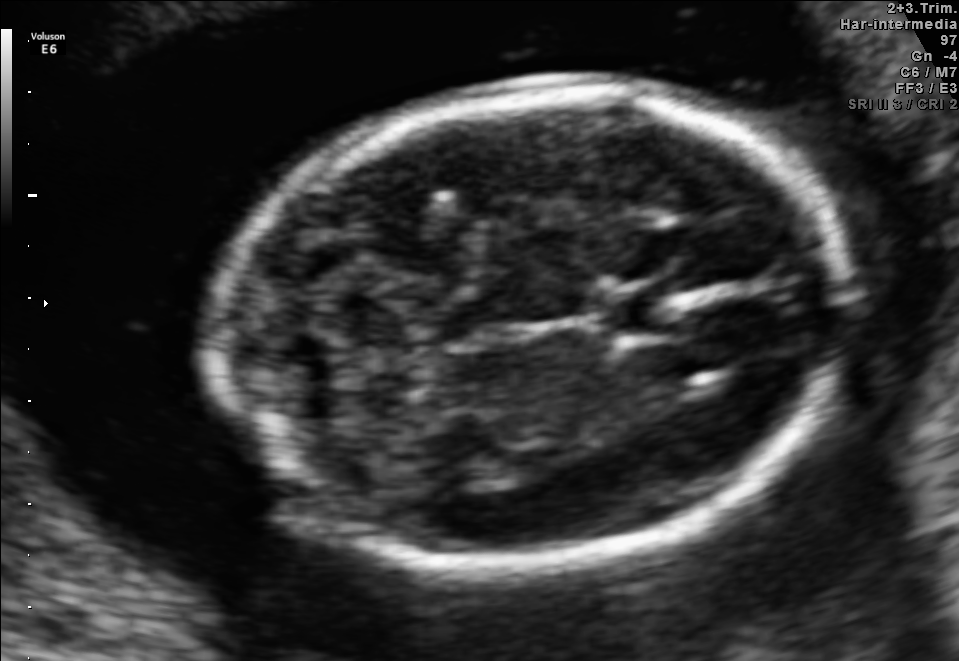
In this fetal brain, trans-cerebellum plane, give the bounding box of the cavum septum pellucidum.

[596,281,682,344]